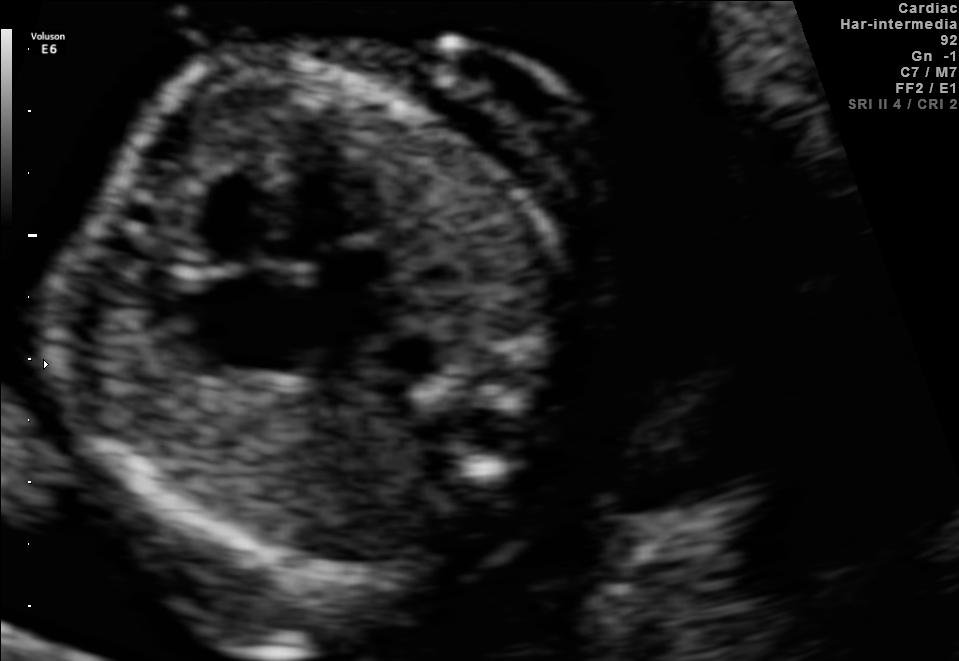
This is a 2D ultrasound frame. Does it show fetal abdomen, fetal brain, fetal femur, fetal thorax, maternal cervix, or other? If it's fetal brain and one of the three standard brain planes (trans-thalamic, trans-cerebellum, trans-ventricular), name which.

Fetal thorax